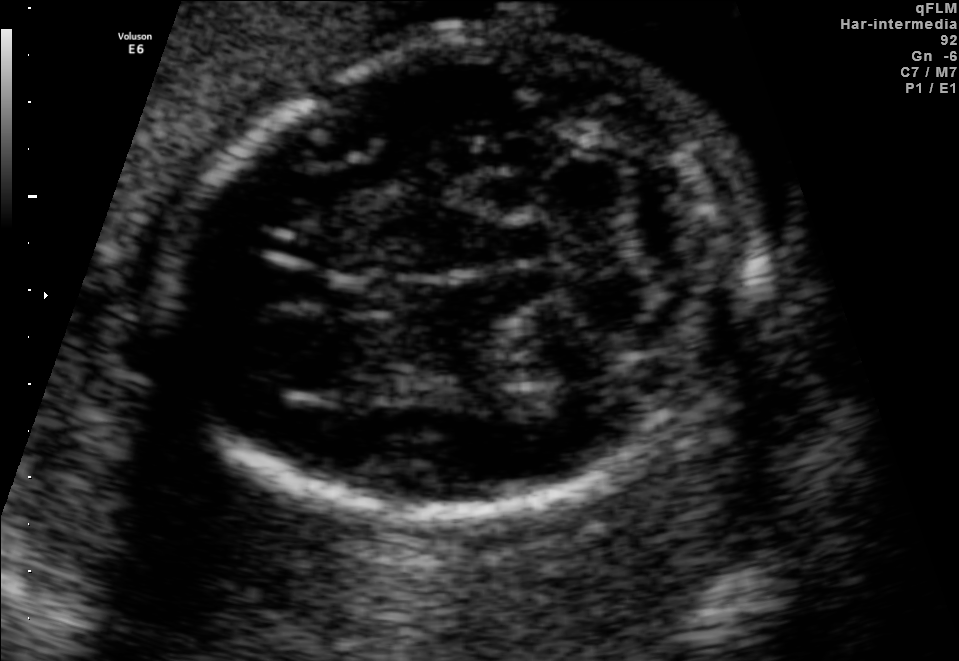
Fetal brain, trans-cerebellum plane. Give [x1,y1,x2,y2] bounding boxes for each visible structure among: fetal head, CSP, LV.

Head: [180,38,749,517]